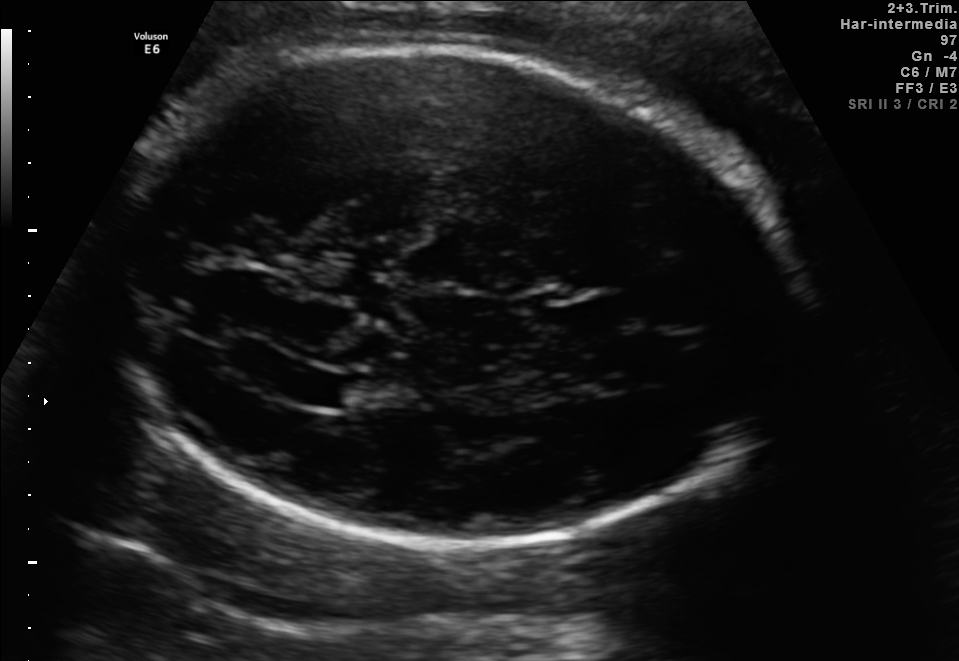
In this fetal brain, trans-ventricular plane, give bounding boxes for the head outline, cavum septum pellucidum (CSP), and lateral ventricle (LV), where visible.

Head: [99,37,808,562]
Lateral ventricle: [285,364,352,410]